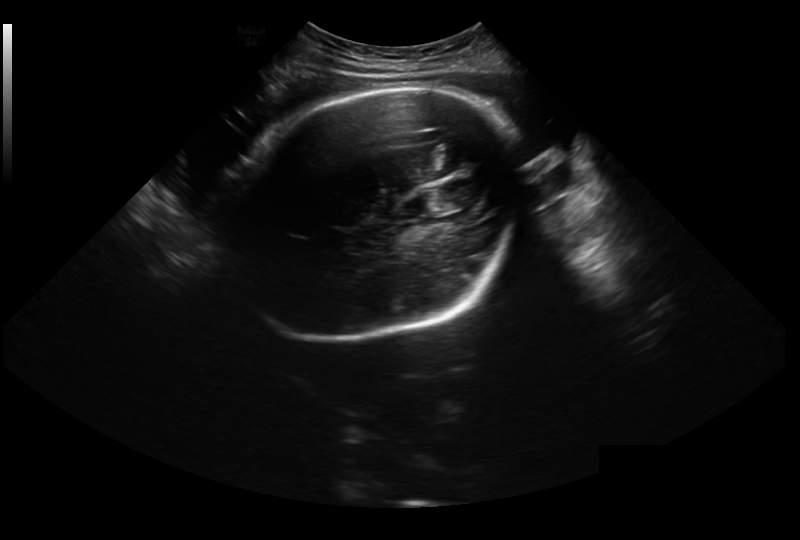
Fetal head ultrasound. Image width: 260.9 mm. Locate the fetal head and, if visible, the cavum septum pellucidum (CSP) and lateral ventricle (LV). Give bounding boxes as [x1,y1,x2,y2].

Head: [220,85,523,342]